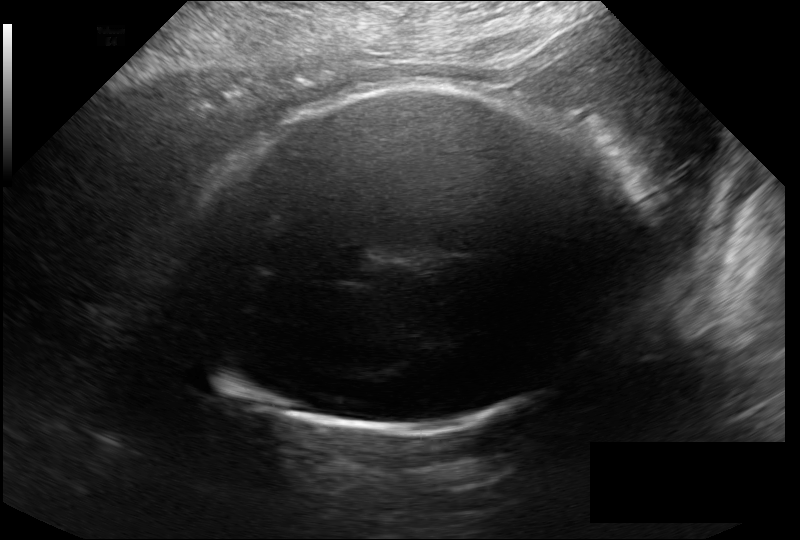
What is the fetal head circumference? Image width is 196.8 mm.

315.2 mm